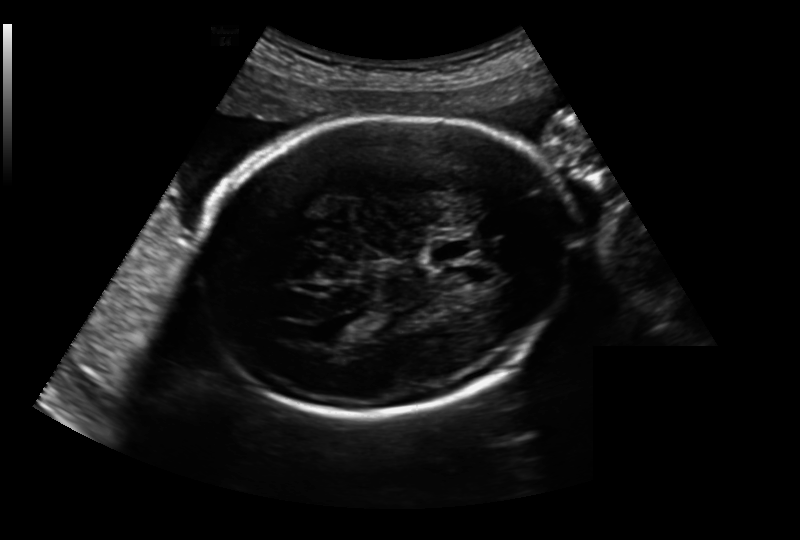
Fetal head ultrasound. Image width: 170.6 mm. Locate the cavum septum pellucidum.

CSP: [425,232,479,269]